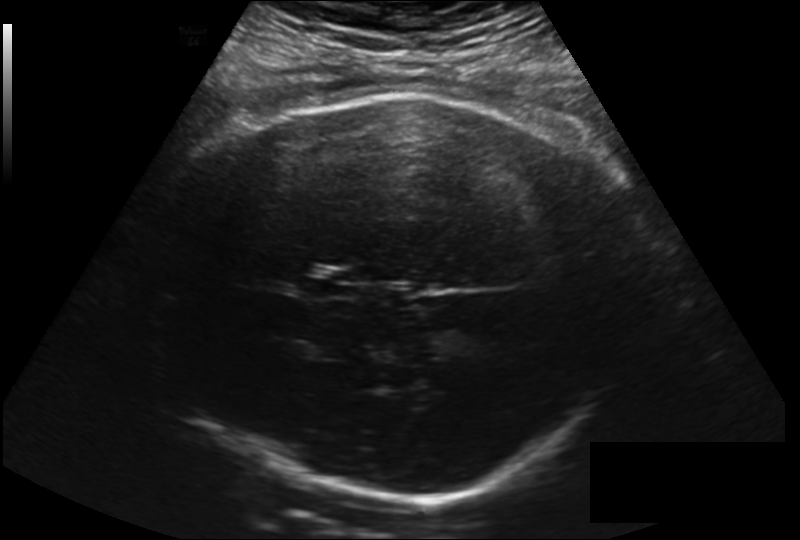
In this fetal head ultrasound, give bounding boxes for the head outline, cavum septum pellucidum (CSP), and lateral ventricle (LV), where visible. Image width: 179.8 mm.

Head: [155,91,628,504]